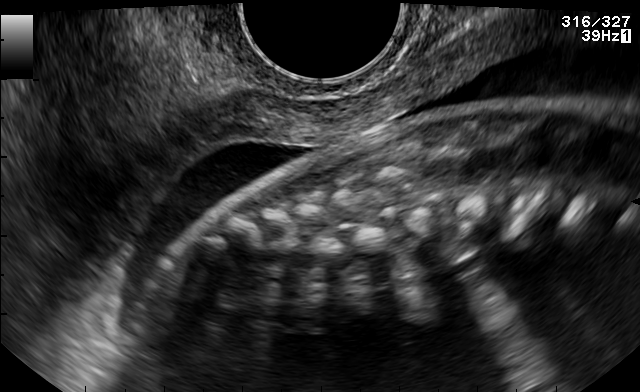
Identify the standard plane in this ultrasound image: fetal abdomen, fetal brain, fetal femur, fetal thorax, maternal cervix, or other. If it's fetal brain and one of the three standard brain planes (trans-thalamic, trans-cerebellum, trans-ventricular), name which.

Other